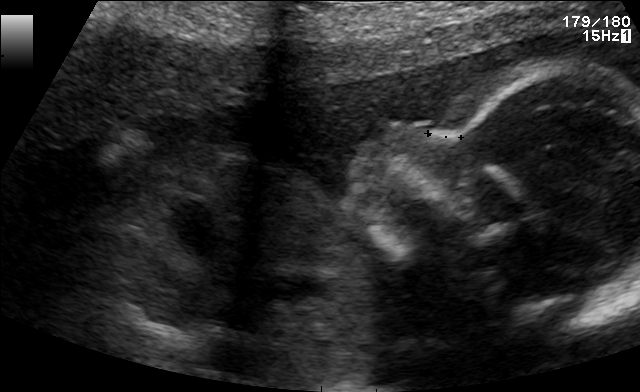
This is a 2D ultrasound frame. Does it show fetal abdomen, fetal brain, fetal femur, fetal thorax, maternal cervix, or other? If it's fetal brain and one of the three standard brain planes (trans-thalamic, trans-cerebellum, trans-ventricular), name which.

Other